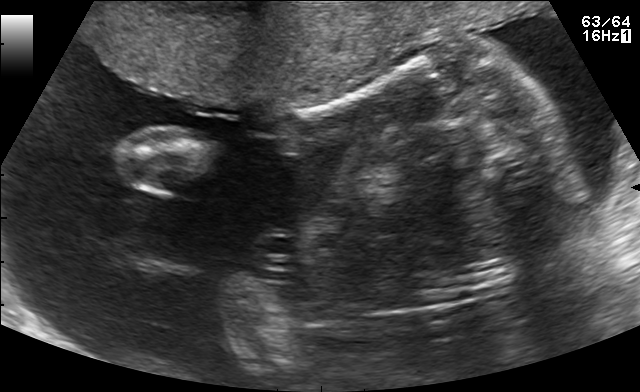
Classify this ultrasound image as one of these — fetal abdomen, fetal brain, fetal femur, fetal thorax, maternal cervix, or other. If it's fetal brain and one of the three standard brain planes (trans-thalamic, trans-cerebellum, trans-ventricular), name which.

Other